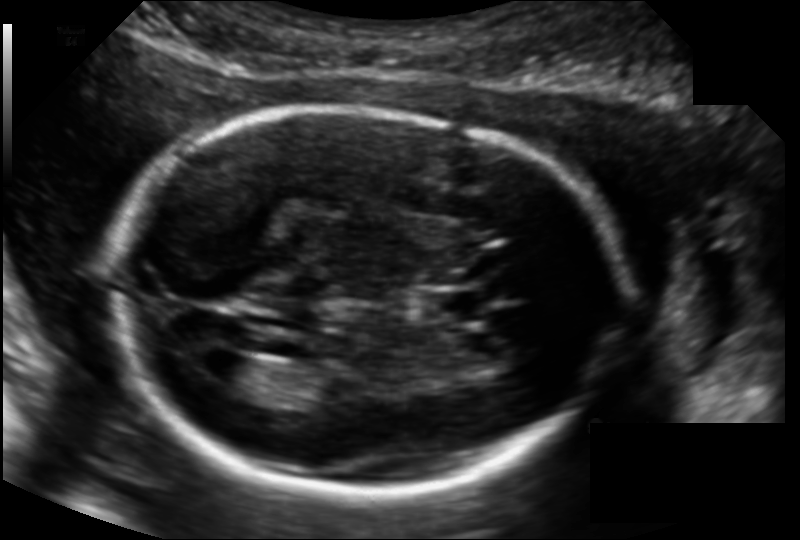
Fetal head ultrasound. Image width: 107.7 mm. Locate the fetal head and, if visible, the cavum septum pellucidum (CSP) and lateral ventricle (LV). Give bounding boxes as [x1,y1,x2,y2].

Head: [108,108,617,493]
CSP: [423,291,482,321]
Lateral ventricle: [194,343,267,397]